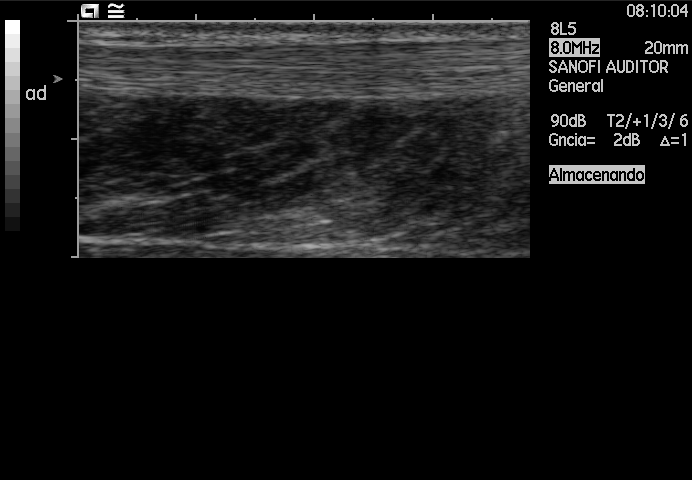
Classify this ultrasound image as one of these — fetal abdomen, fetal brain, fetal femur, fetal thorax, maternal cervix, or other. If it's fetal brain and one of the three standard brain planes (trans-thalamic, trans-cerebellum, trans-ventricular), name which.

Other